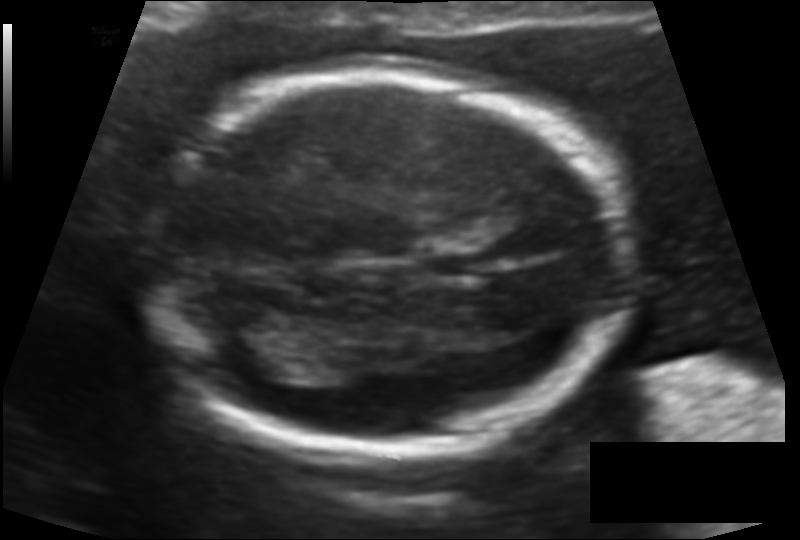
Fetal head ultrasound. Image width: 92.6 mm. Locate the fetal head and, if visible, the cavum septum pellucidum (CSP) and lateral ventricle (LV). Give bounding boxes as [x1,y1,x2,y2].

Head: [139,69,622,449]
Lateral ventricle: [203,303,308,382]